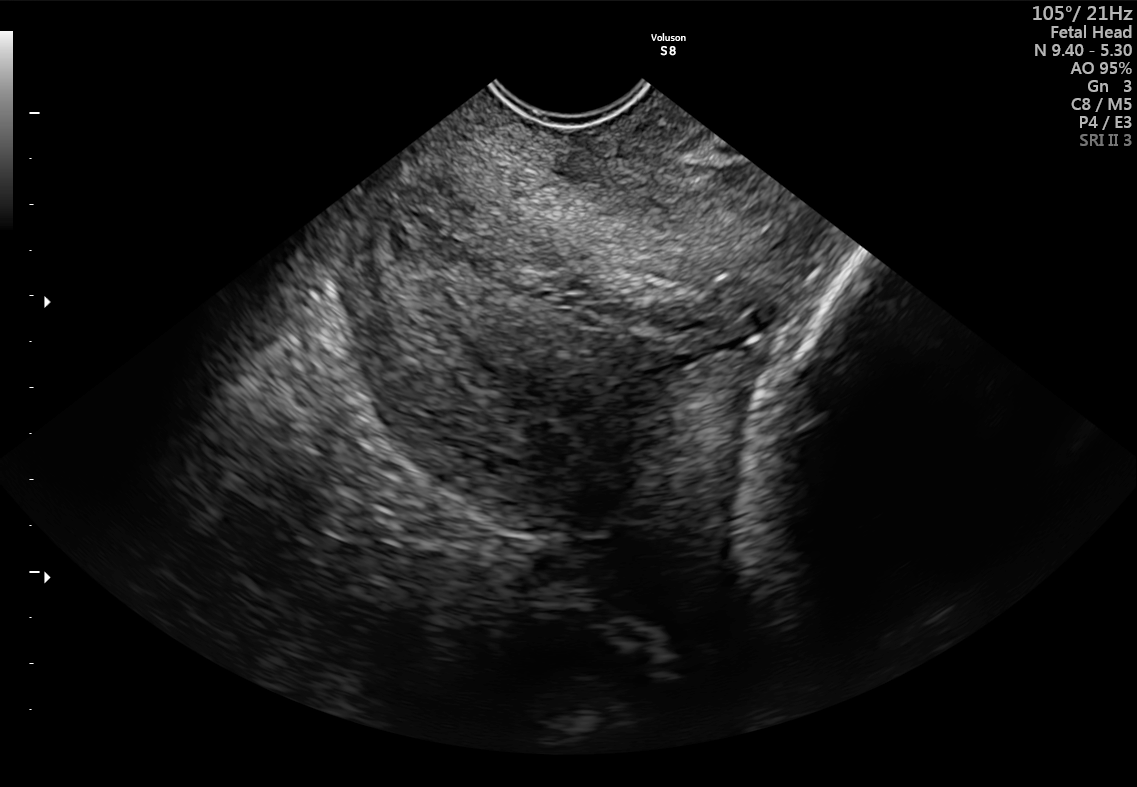
Which standard ultrasound plane is shown: fetal abdomen, fetal brain, fetal femur, fetal thorax, maternal cervix, or other? If it's fetal brain and one of the three standard brain planes (trans-thalamic, trans-cerebellum, trans-ventricular), name which.

Maternal cervix